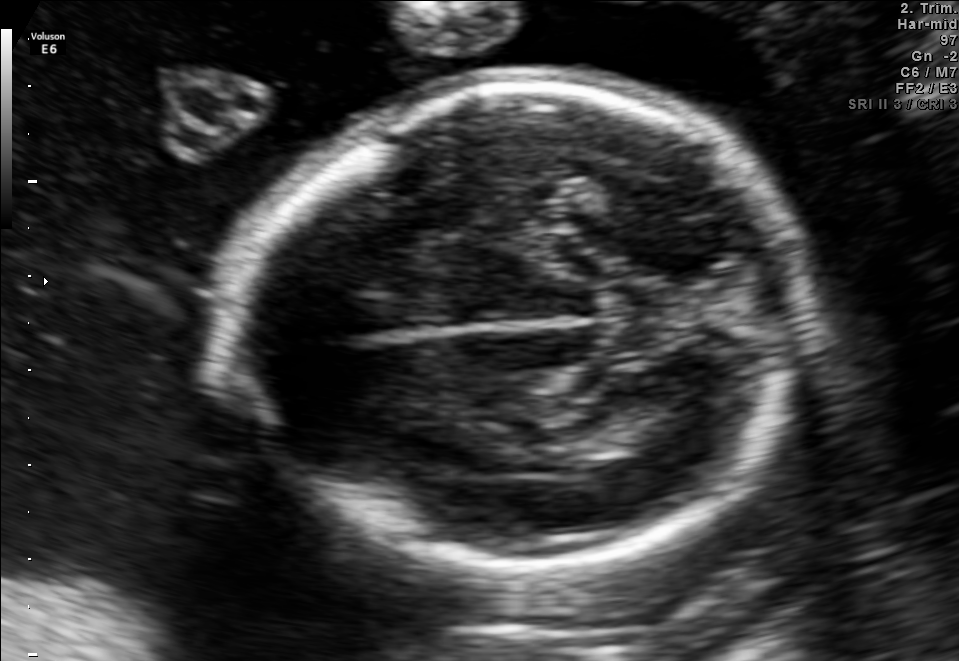
Fetal brain, trans-thalamic plane. Give [x1,y1,x2,y2] bounding boxes for each visible structure among: fetal head, CSP, LV.

Head: [239,81,816,570]